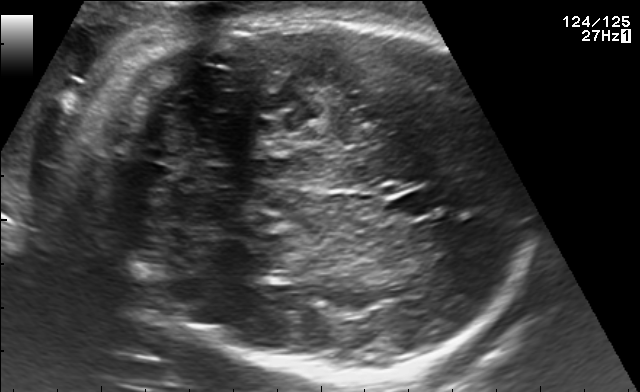
In this fetal brain, trans-cerebellum plane, give the bounding box of the fetal head.

[113,16,519,387]